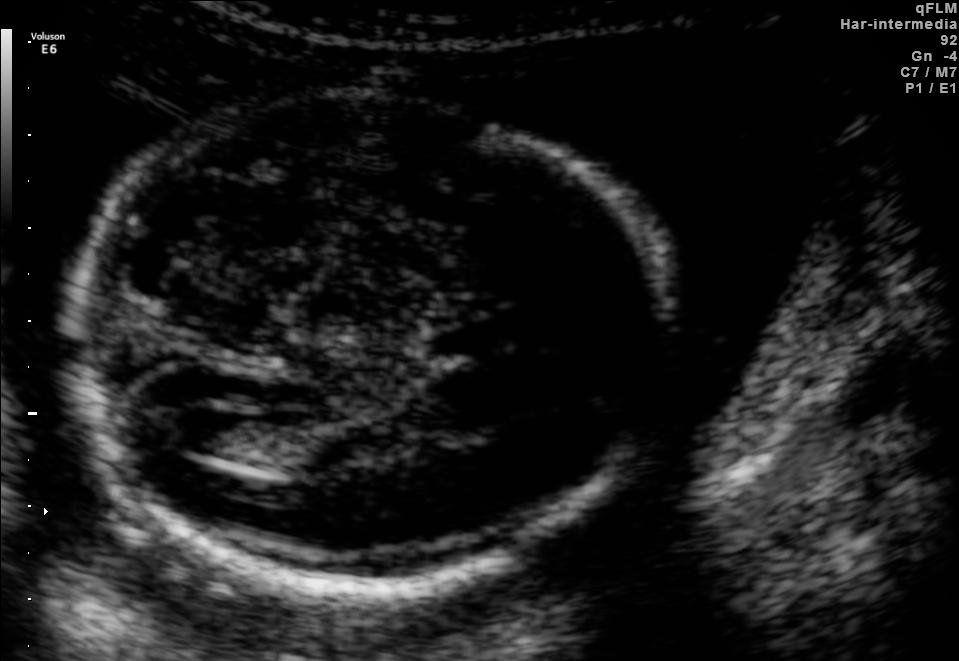
In this fetal brain, trans-ventricular plane, give the bounding box of the lateral ventricle.

[165,401,250,462]